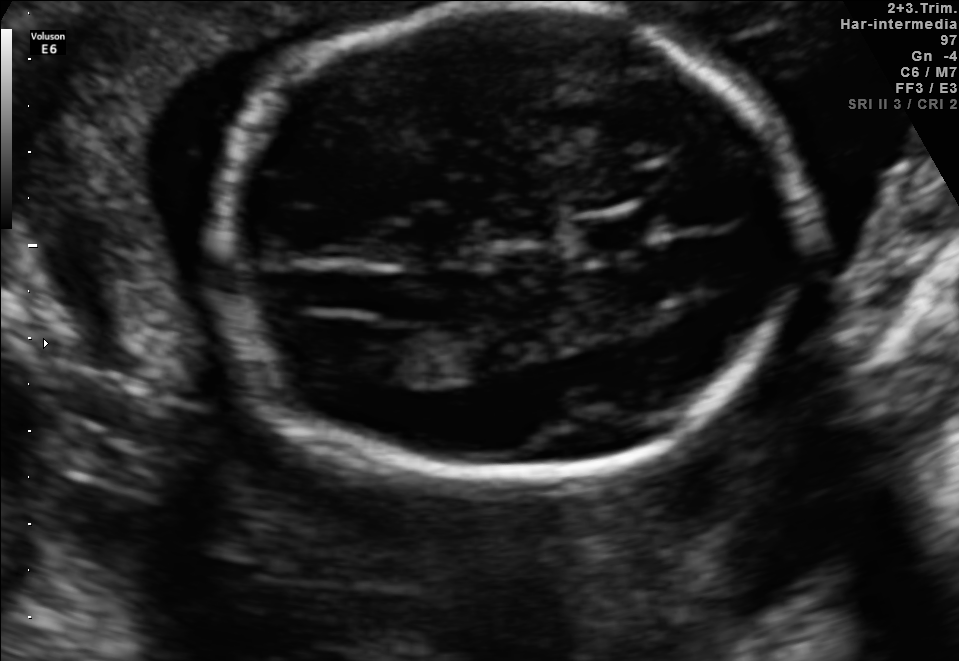
In this fetal brain, trans-ventricular plane, give the bounding box of the fetal head.

[196,2,831,497]